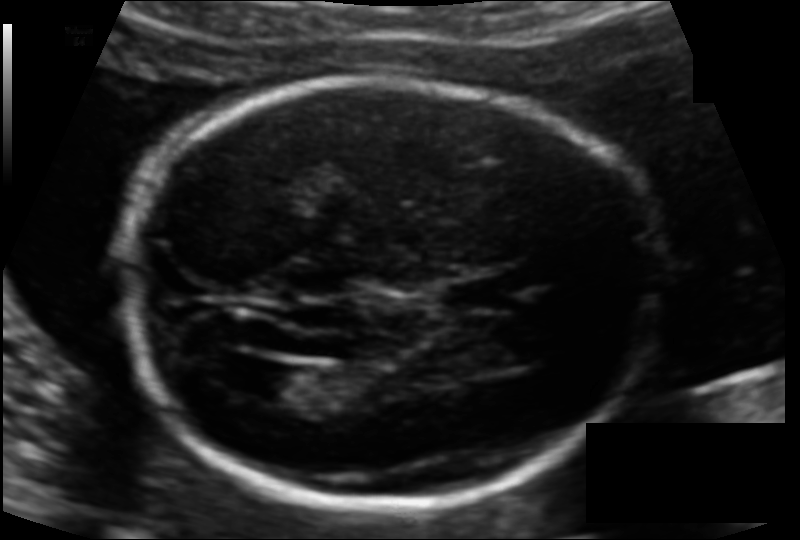
Fetal head ultrasound. Image width: 90.3 mm. Where is the fetal head?

Head bounding box: [121,80,662,506]